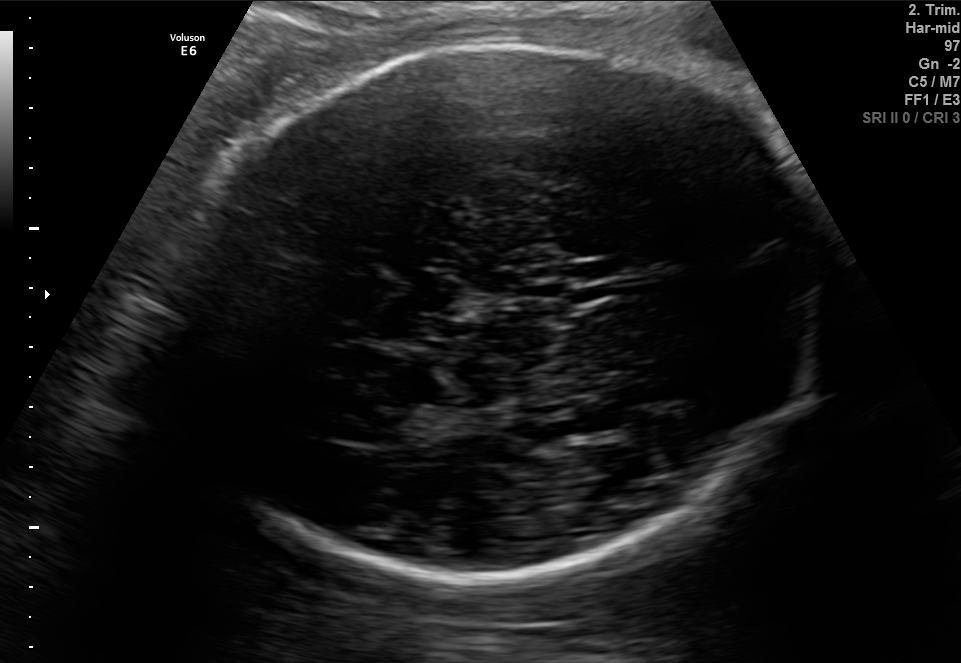
Fetal brain, trans-thalamic plane. Where is the fetal head?

Head bounding box: [179,36,832,585]